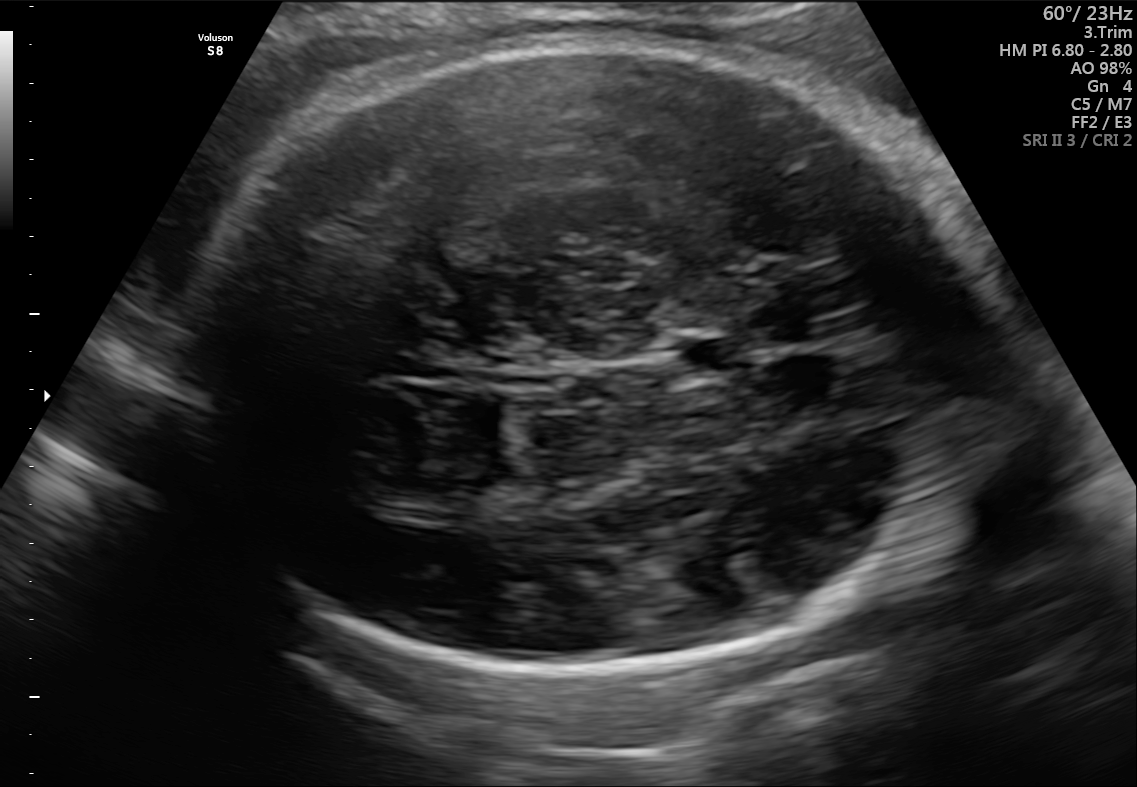
Fetal brain, trans-thalamic plane. Locate the fetal head.

Head: [194,40,992,685]